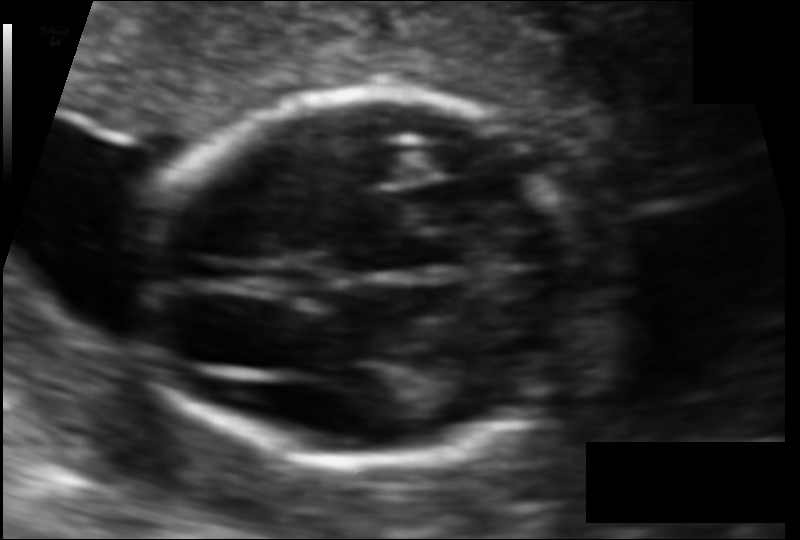
Fetal head ultrasound. Image width: 70.1 mm. Locate the fetal head.

Head: [145,92,583,464]